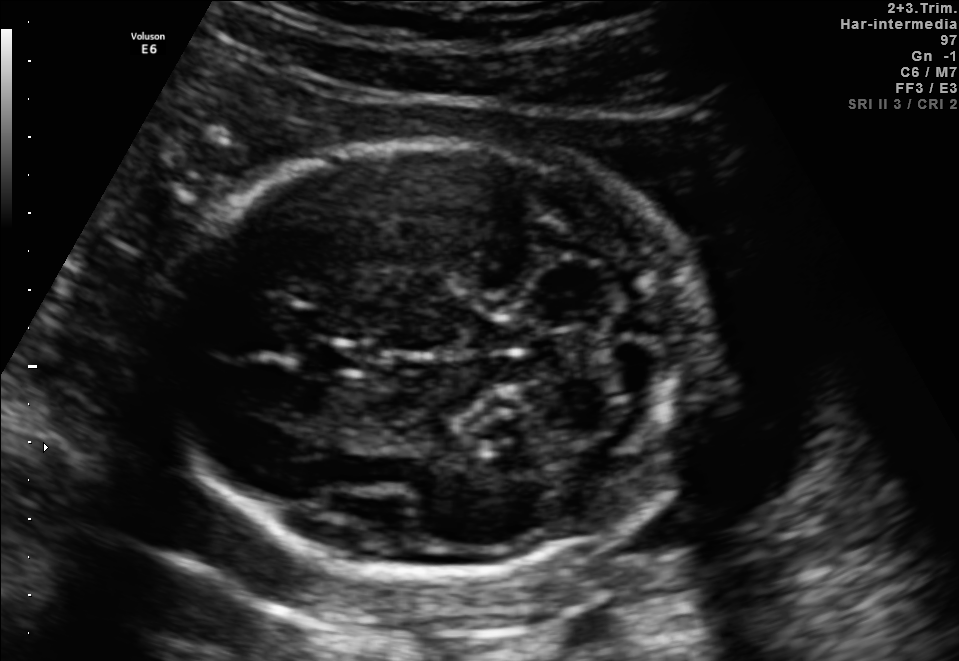
Fetal brain, trans-cerebellum plane. Locate the cavum septum pellucidum.

CSP: [304,337,361,377]